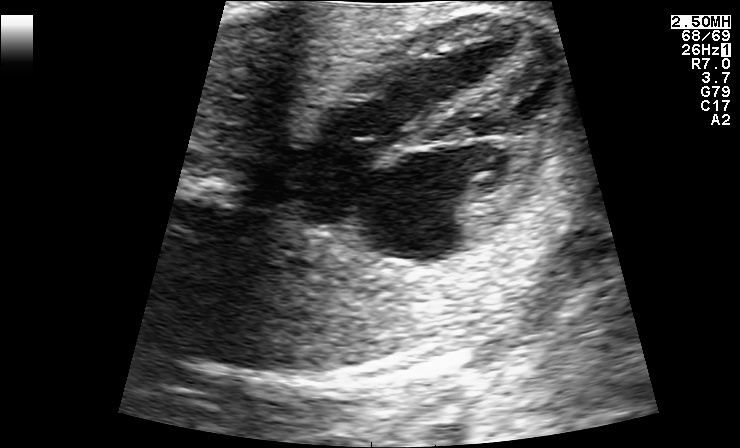
Which standard ultrasound plane is shown: fetal abdomen, fetal brain, fetal femur, fetal thorax, maternal cervix, or other? If it's fetal brain and one of the three standard brain planes (trans-thalamic, trans-cerebellum, trans-ventricular), name which.

Fetal thorax